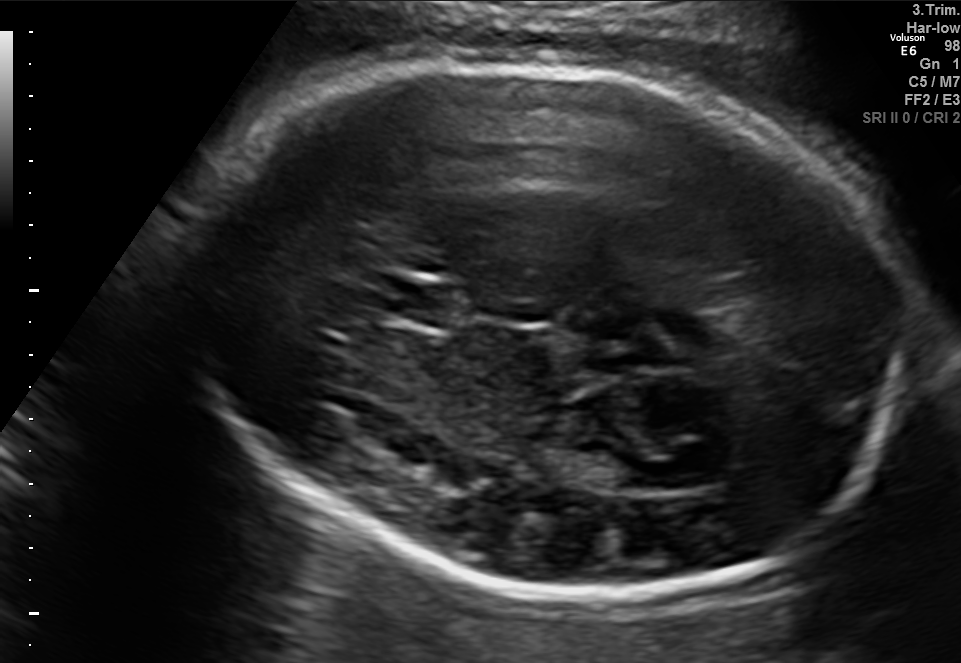
Fetal brain, trans-thalamic plane. Locate the cavum septum pellucidum.

CSP: [377,277,473,331]